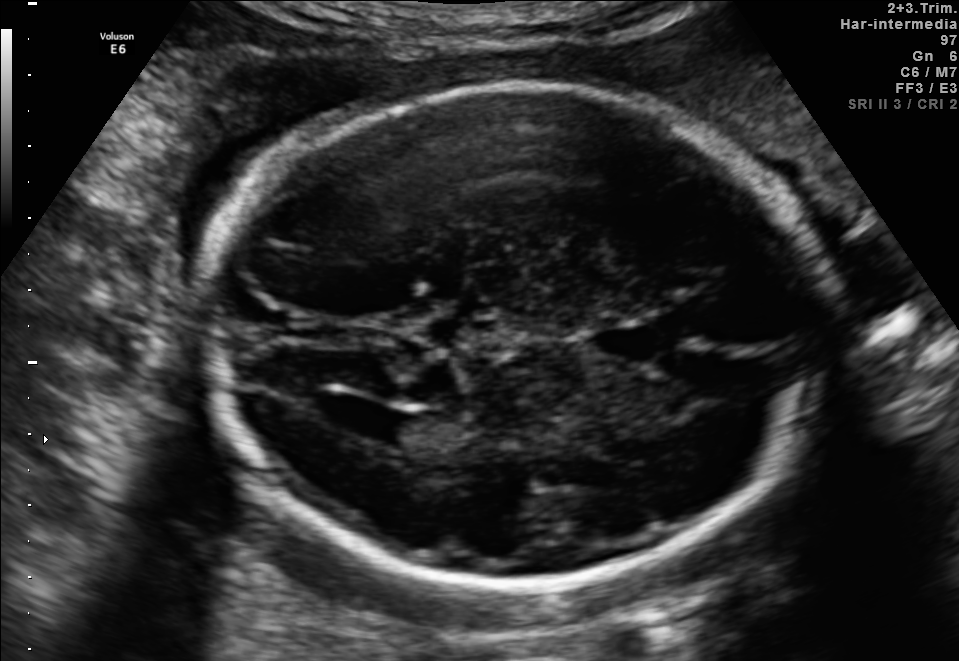
This is a 2D ultrasound frame. Does it show fetal abdomen, fetal brain, fetal femur, fetal thorax, maternal cervix, or other? If it's fetal brain and one of the three standard brain planes (trans-thalamic, trans-cerebellum, trans-ventricular), name which.

Fetal brain (trans-ventricular plane)